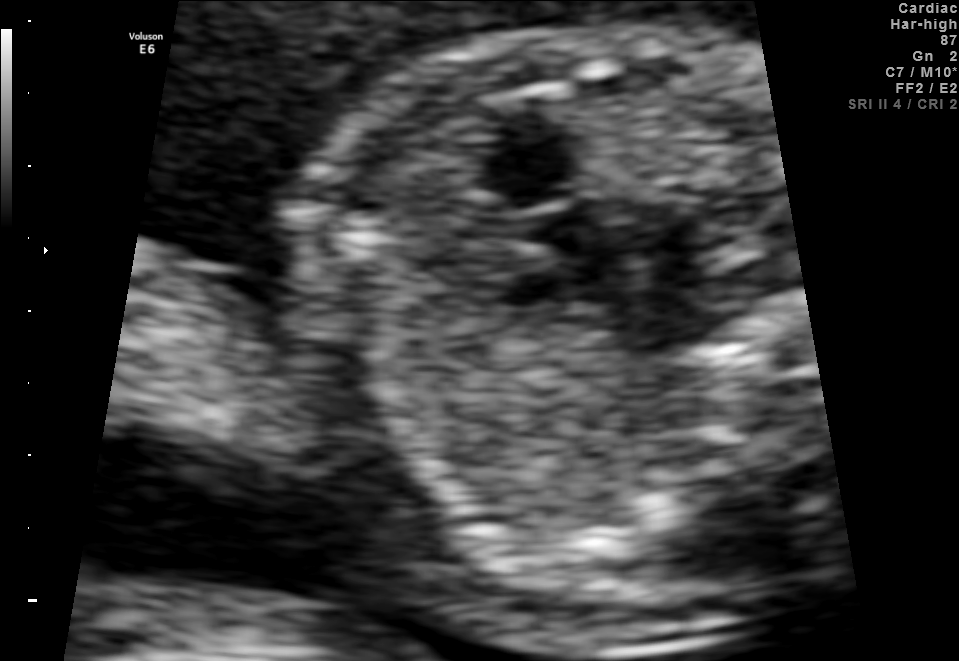
Which standard ultrasound plane is shown: fetal abdomen, fetal brain, fetal femur, fetal thorax, maternal cervix, or other? If it's fetal brain and one of the three standard brain planes (trans-thalamic, trans-cerebellum, trans-ventricular), name which.

Other